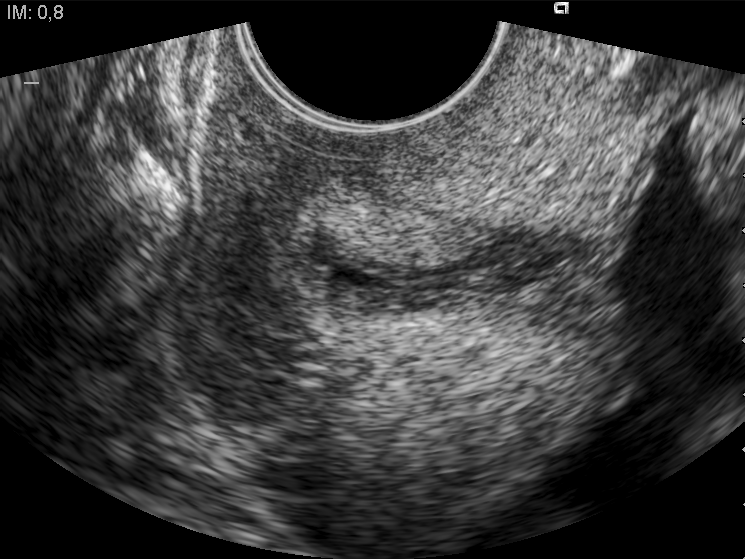
Classify this ultrasound image as one of these — fetal abdomen, fetal brain, fetal femur, fetal thorax, maternal cervix, or other. If it's fetal brain and one of the three standard brain planes (trans-thalamic, trans-cerebellum, trans-ventricular), name which.

Maternal cervix